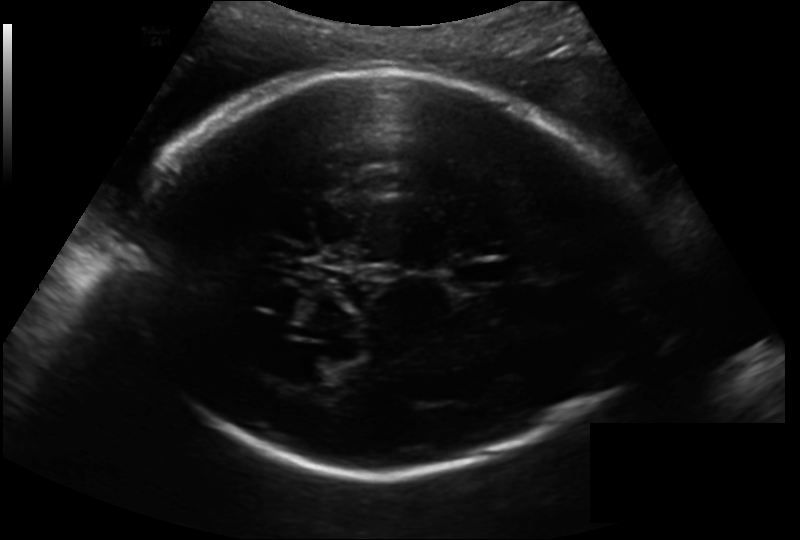
In this fetal head ultrasound, give the bounding box of the cavum septum pellucidum. Image width: 154.5 mm.

[447,256,510,291]